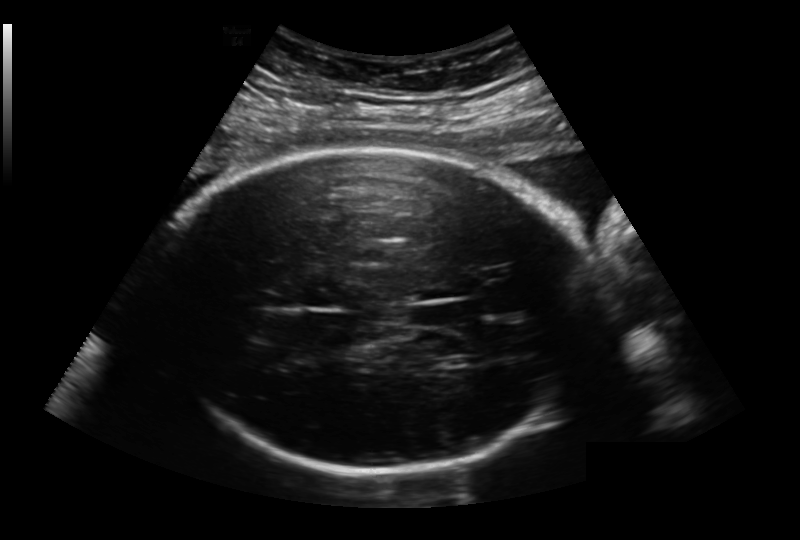
Fetal head ultrasound. Image width: 188.7 mm. Where is the fetal head?

Head bounding box: [147,150,598,473]